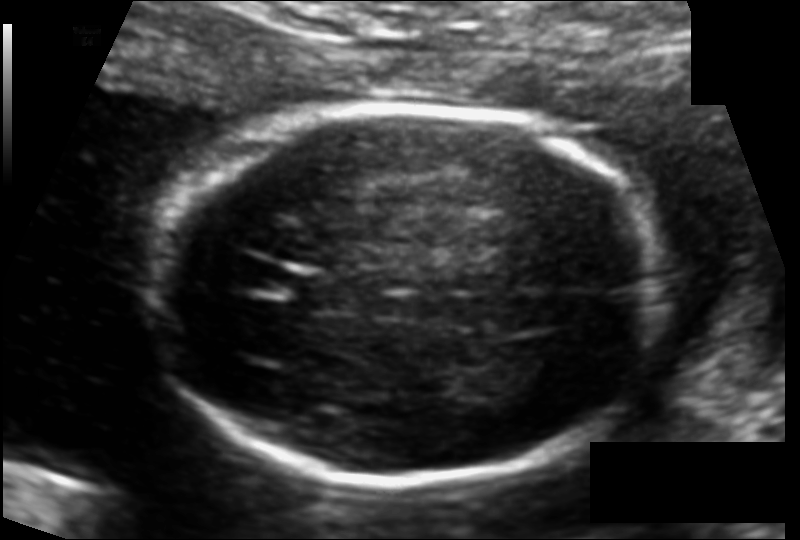
Estimate the fetal head circumference from this 2D ultrasound.

Head circumference: 166.9 mm (image width 92.3 mm).